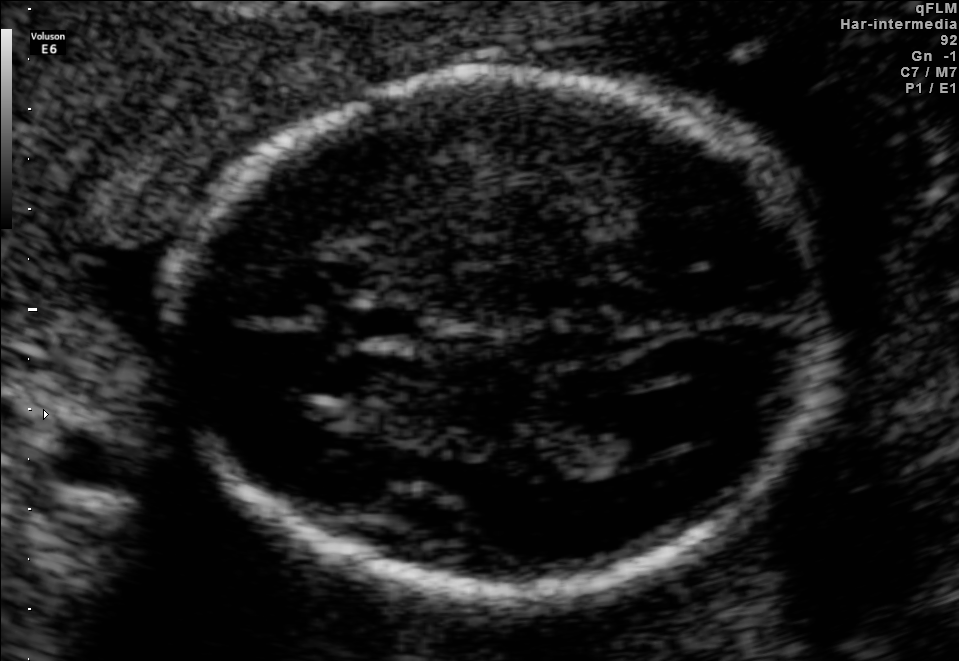
Fetal brain, trans-ventricular plane. Where is the cavum septum pellucidum?

CSP bounding box: [350,306,437,337]